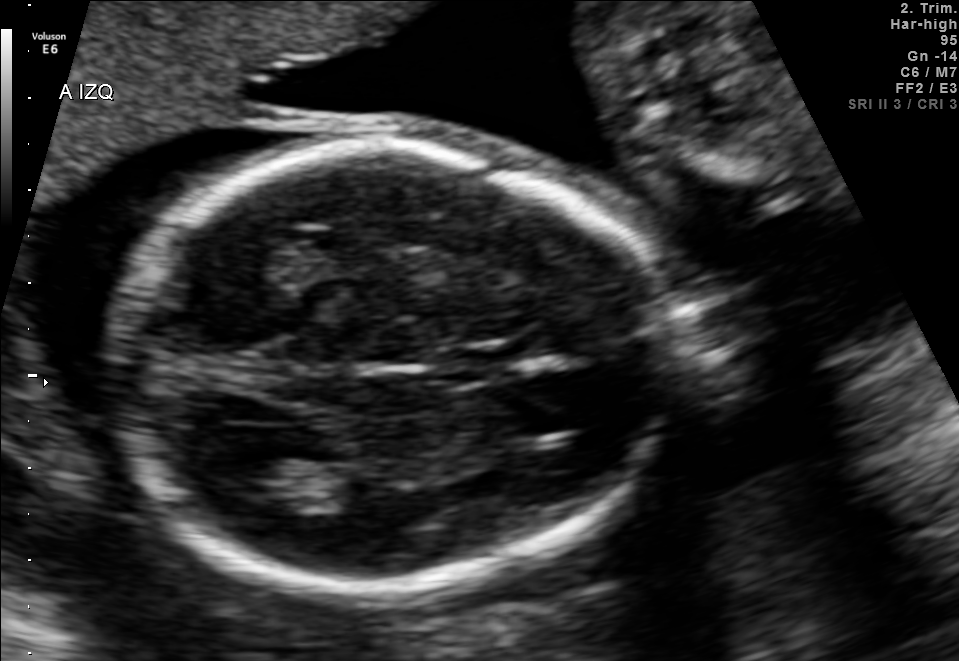
In this fetal brain, trans-thalamic plane, give bounding boxes for the head outline, cavum septum pellucidum (CSP), and lateral ventricle (LV), where visible.

Head: [108,143,677,588]
CSP: [452,343,529,385]
Lateral ventricle: [222,464,320,509]